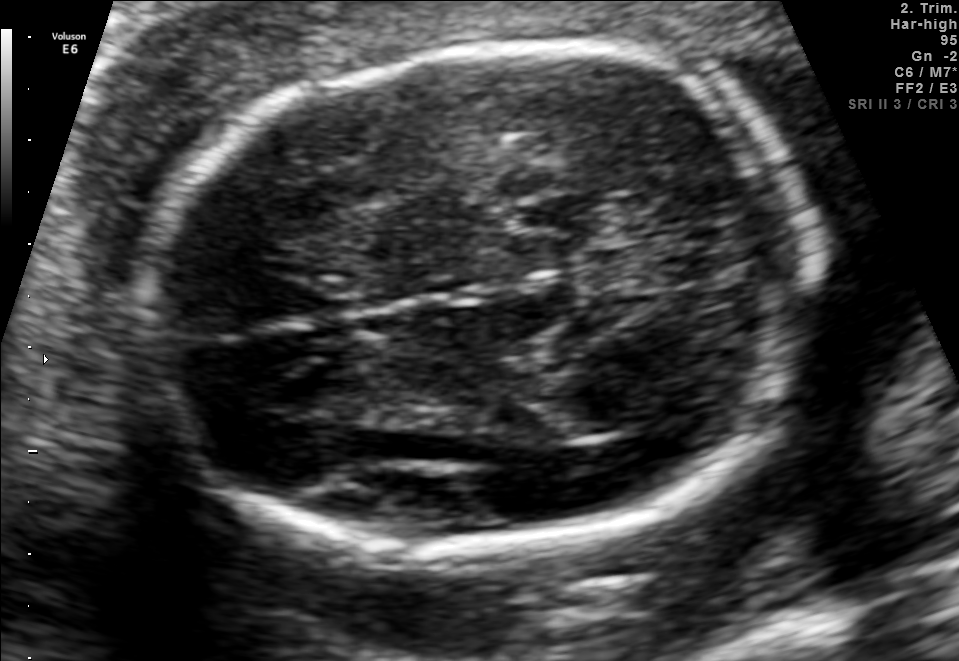
This is a 2D ultrasound frame. Does it show fetal abdomen, fetal brain, fetal femur, fetal thorax, maternal cervix, or other? If it's fetal brain and one of the three standard brain planes (trans-thalamic, trans-cerebellum, trans-ventricular), name which.

Fetal brain (trans-thalamic plane)